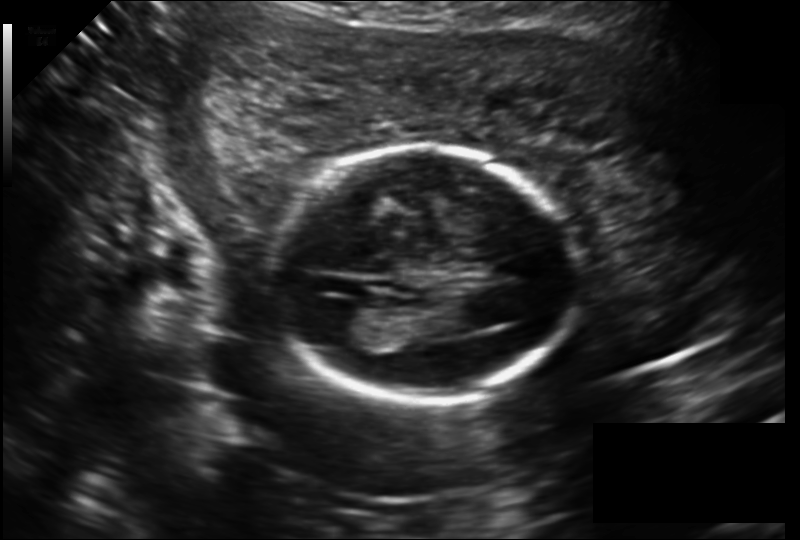
Measure the fetal head circumference shown in this ultrasound image. Image width: 142.0 mm.

Head circumference: 161.8 mm.